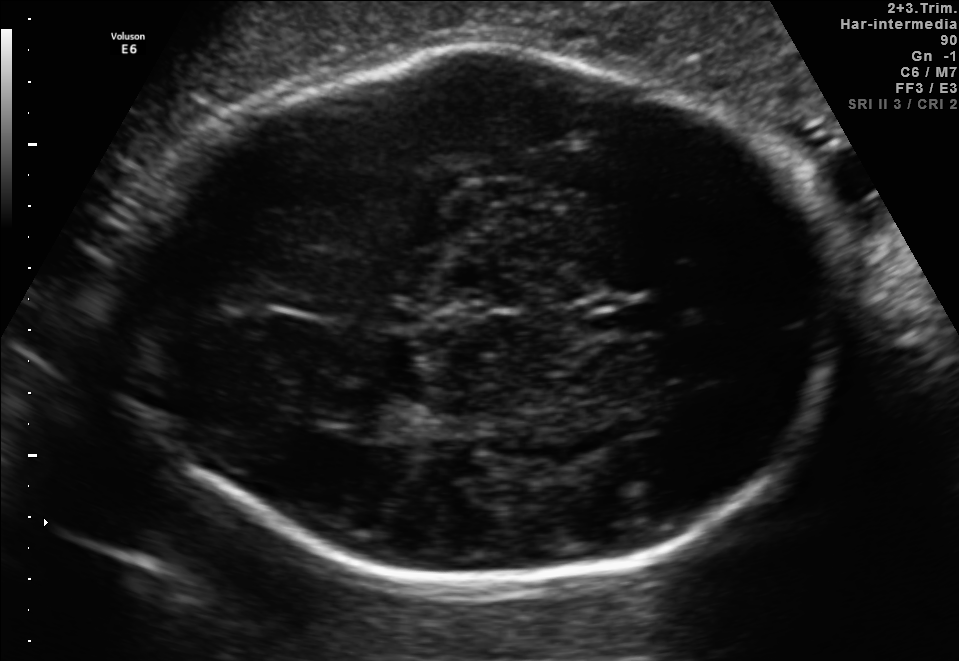
In this fetal brain, trans-thalamic plane, give the bounding box of the cavum septum pellucidum.

[578,296,659,340]